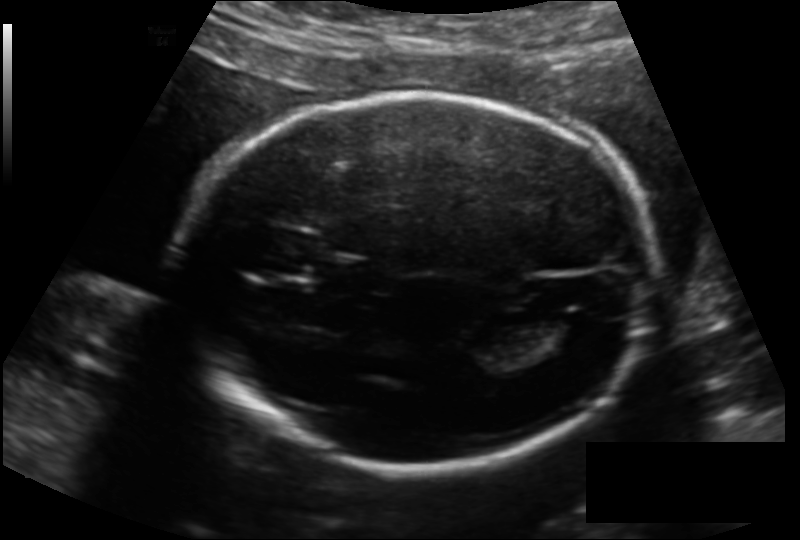
From this fetal ultrasound, estimate the head circumference (image width 120.8 mm).

Head circumference: 208.9 mm.